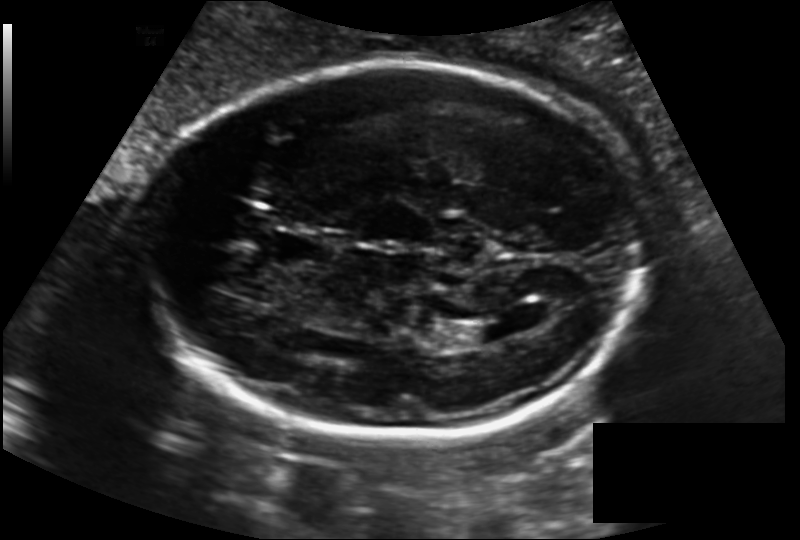
In this fetal head ultrasound, give the bounding box of the fetal head. Image width: 130.6 mm.

[144,63,641,443]